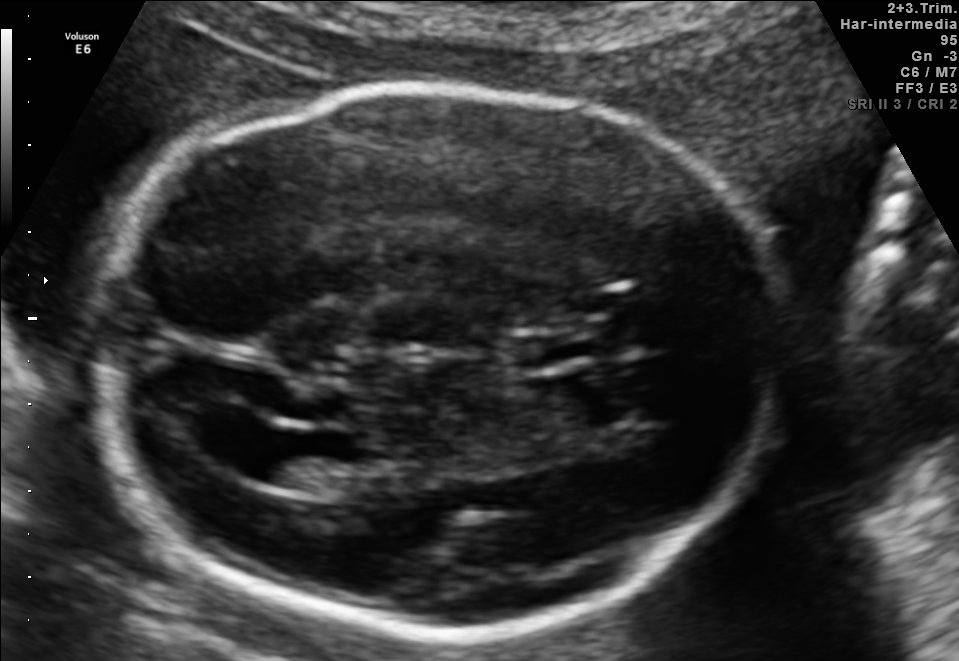
In this fetal brain, trans-ventricular plane, give bounding boxes for the head outline, cavum septum pellucidum (CSP), and lateral ventricle (LV), where visible.

Head: [78,77,803,644]
CSP: [499,323,626,375]
Lateral ventricle: [198,405,307,491]